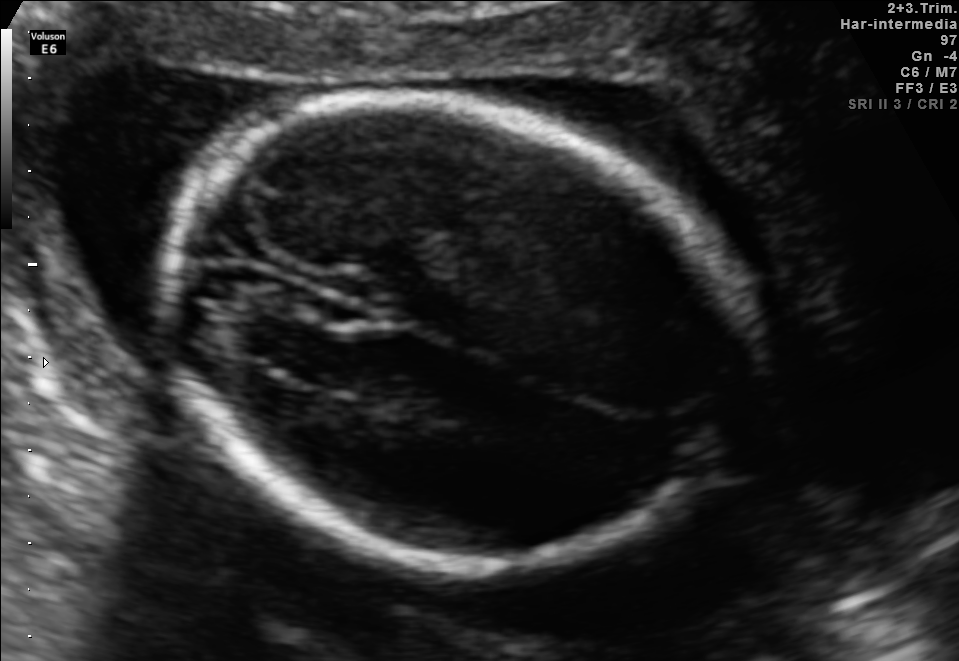
Fetal brain, trans-thalamic plane. Locate the fetal head.

Head: [157,103,754,562]